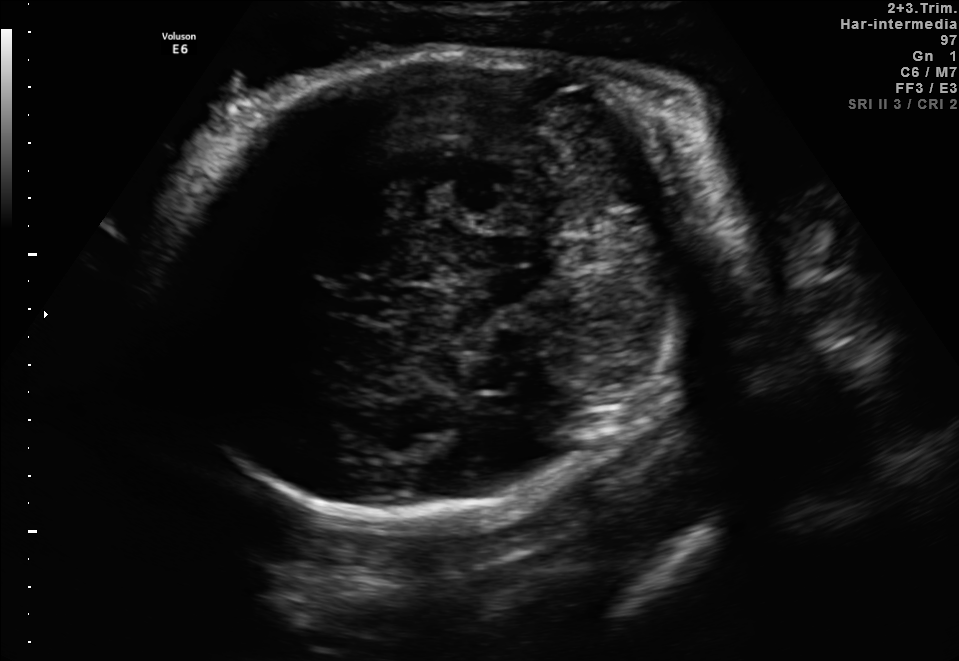
Fetal brain, trans-thalamic plane. Give [x1,y1,x2,y2] bounding boxes for each visible structure among: fetal head, CSP, LV.

Head: [161,53,686,528]